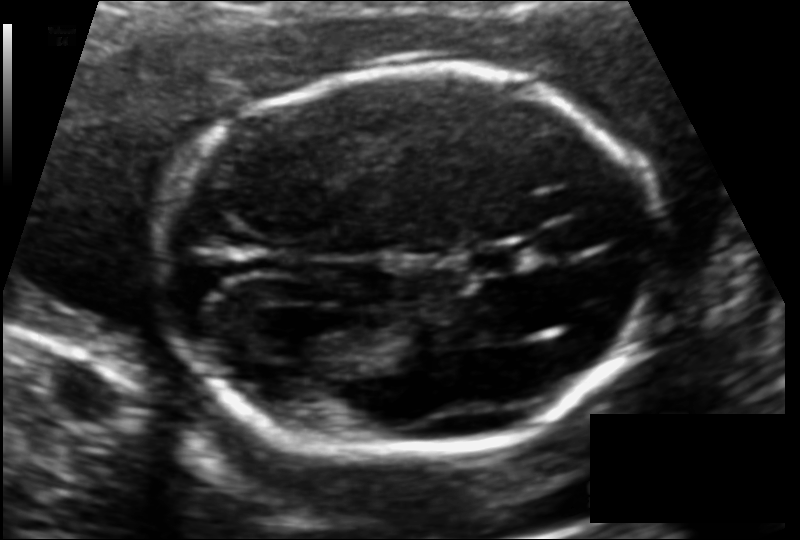
What is the fetal head circumference? Image width is 93.1 mm.

168.3 mm